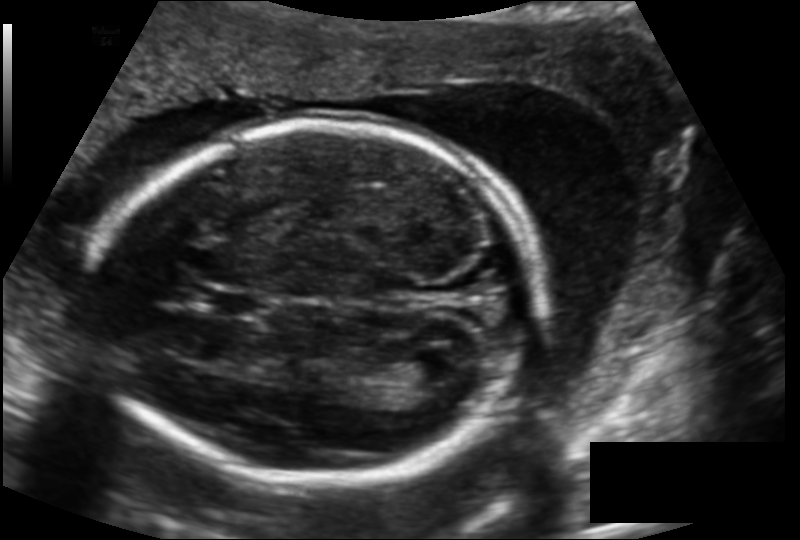
Fetal head ultrasound. Image width: 114.6 mm. Where is the cavum septum pellucidum?

CSP bounding box: [203,287,266,319]